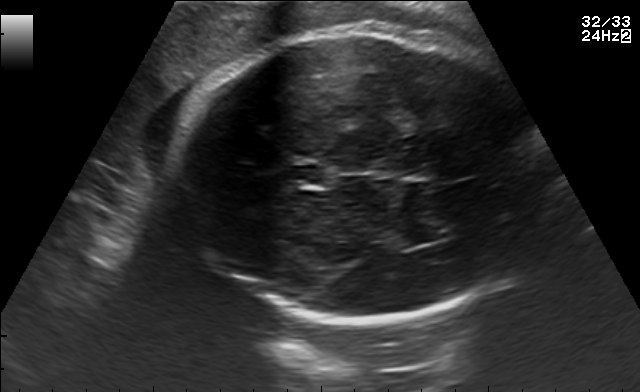
In this fetal brain, trans-thalamic plane, give the bounding box of the fetal head.

[168,29,545,320]